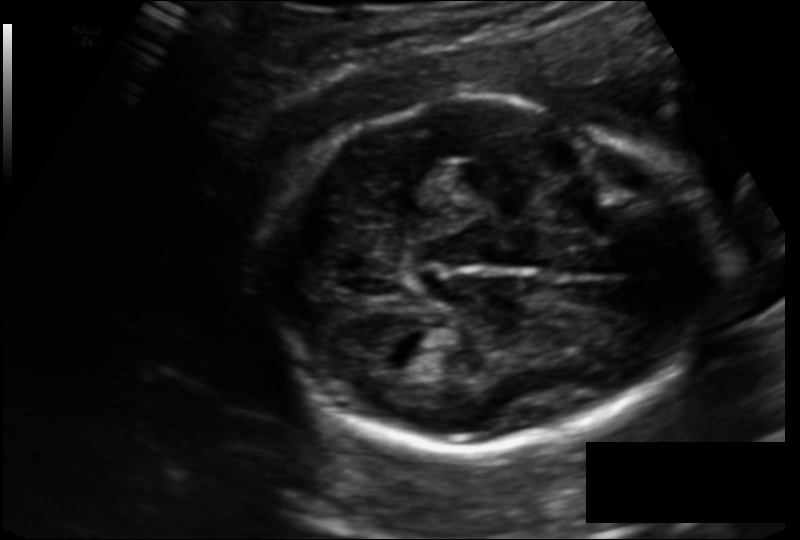
From this fetal ultrasound, estimate the head circumference (image width 107.7 mm).

Head circumference: 180.0 mm.